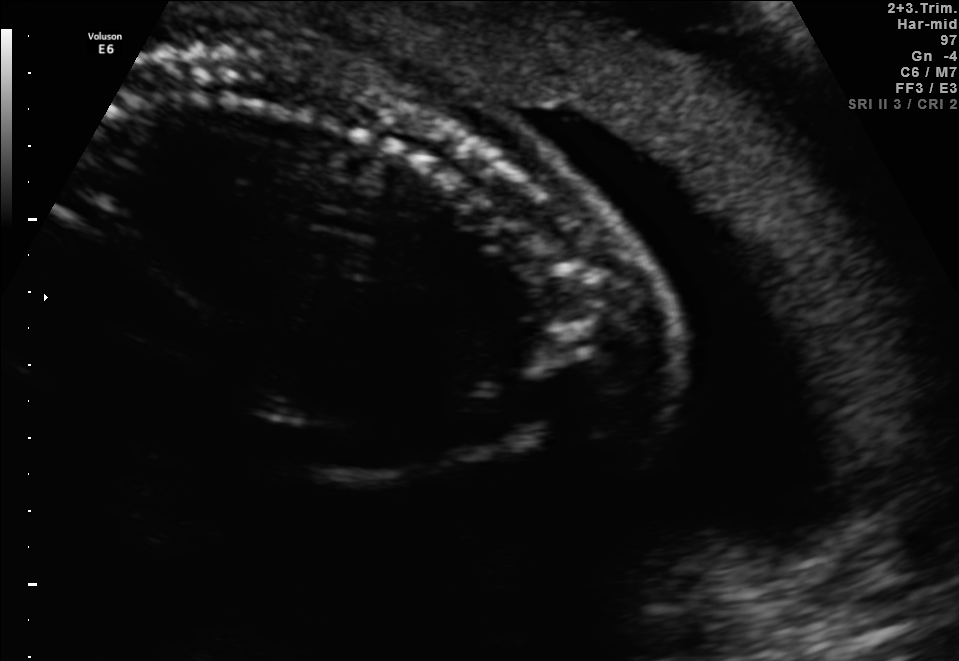
Identify the standard plane in this ultrasound image: fetal abdomen, fetal brain, fetal femur, fetal thorax, maternal cervix, or other. If it's fetal brain and one of the three standard brain planes (trans-thalamic, trans-cerebellum, trans-ventricular), name which.

Other